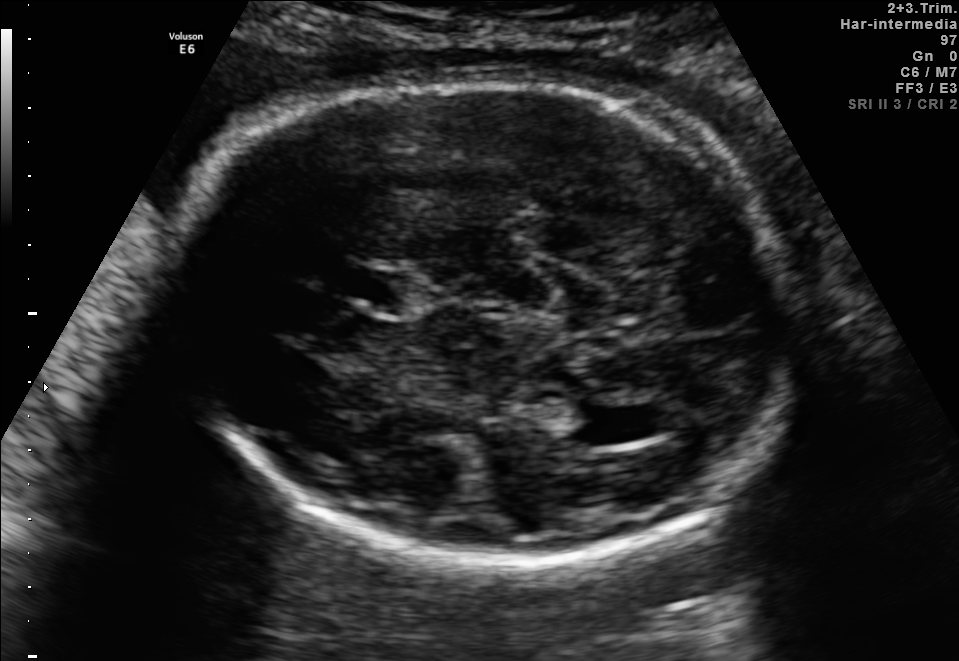
Fetal brain, trans-ventricular plane. Where is the cavum septum pellucidum?

CSP bounding box: [350,267,405,307]